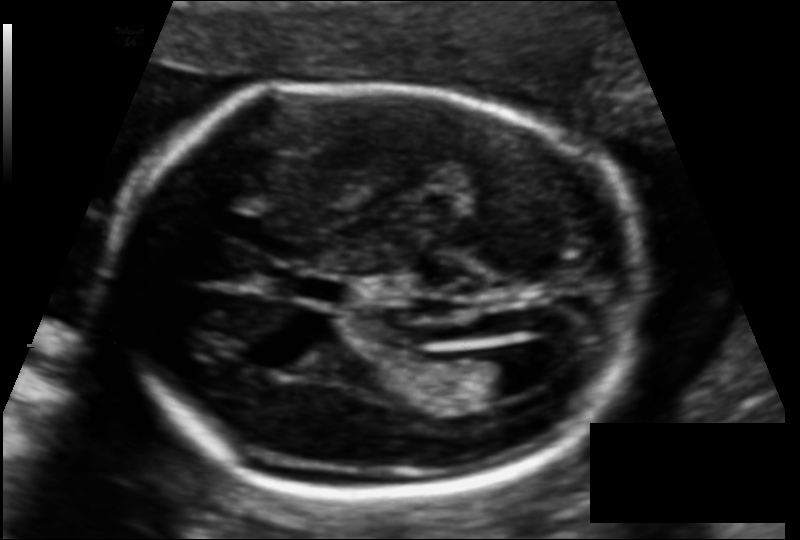
In this fetal head ultrasound, give the bounding box of the fetal head. Image width: 92.4 mm.

[105,87,647,493]